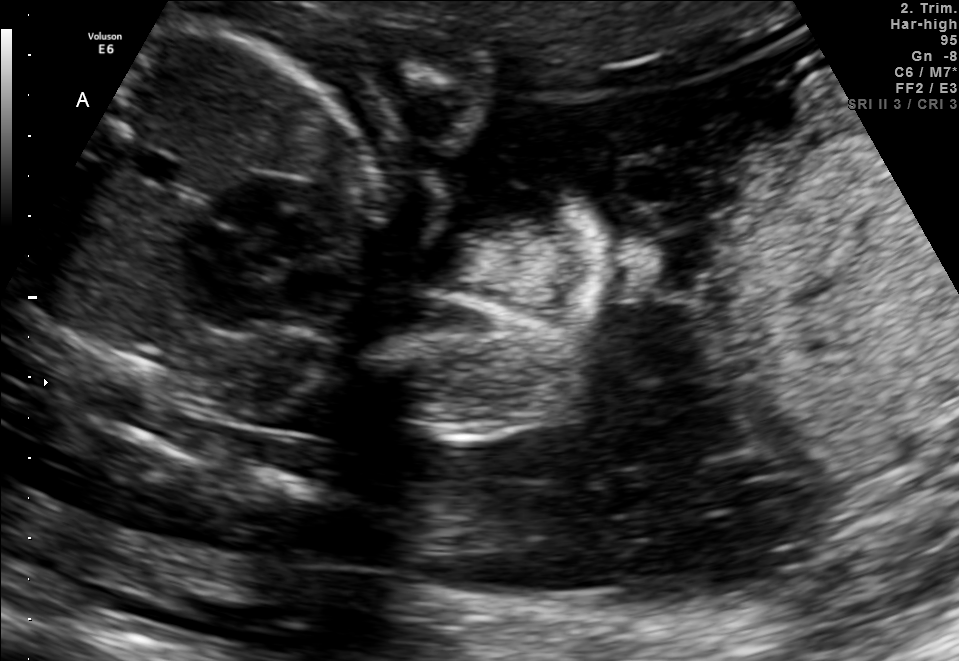
Identify the standard plane in this ultrasound image: fetal abdomen, fetal brain, fetal femur, fetal thorax, maternal cervix, or other. If it's fetal brain and one of the three standard brain planes (trans-thalamic, trans-cerebellum, trans-ventricular), name which.

Other